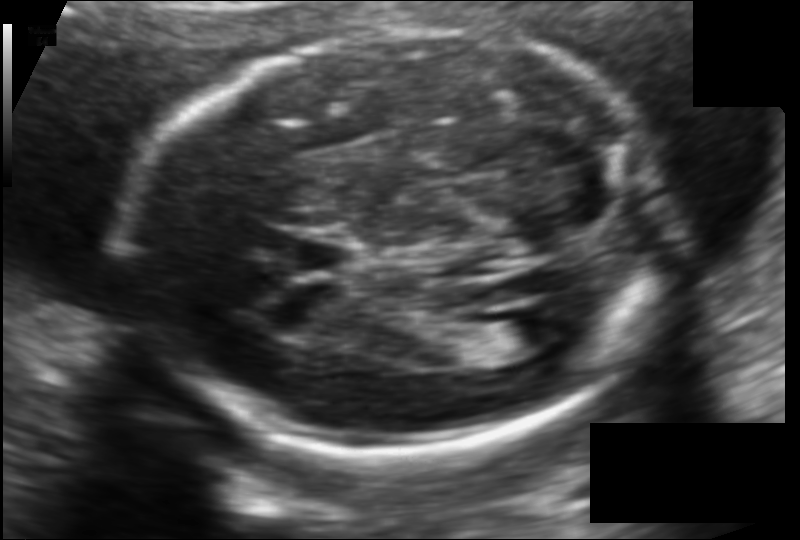
Estimate the fetal head circumference from this 2D ultrasound.

Head circumference: 185.4 mm (image width 94.7 mm).